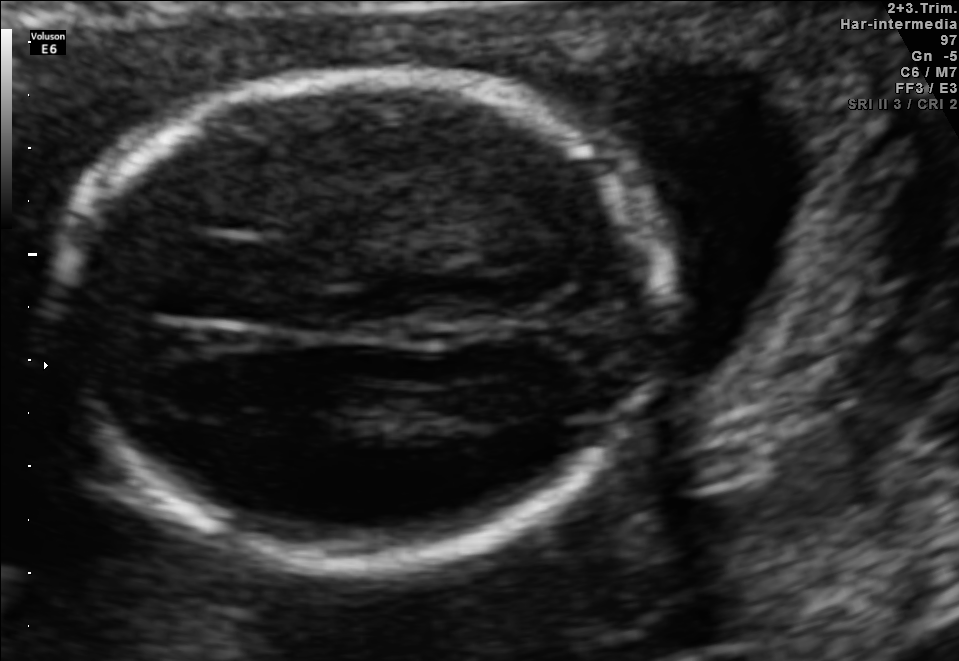
Fetal brain, trans-thalamic plane. Locate the fetal head.

Head: [57,77,662,556]